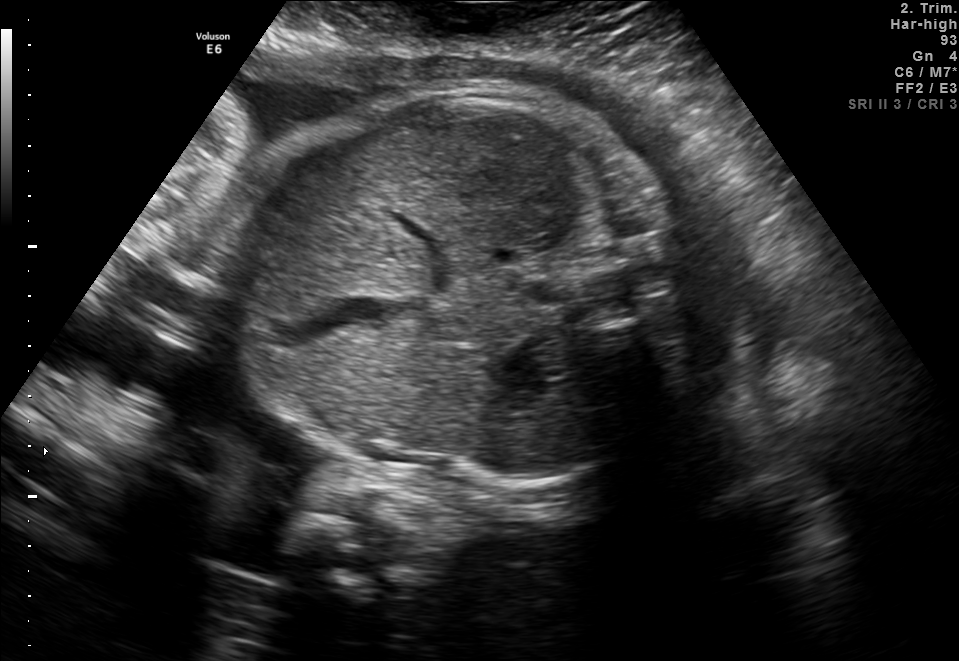
Identify the standard plane in this ultrasound image: fetal abdomen, fetal brain, fetal femur, fetal thorax, maternal cervix, or other. If it's fetal brain and one of the three standard brain planes (trans-thalamic, trans-cerebellum, trans-ventricular), name which.

Fetal abdomen